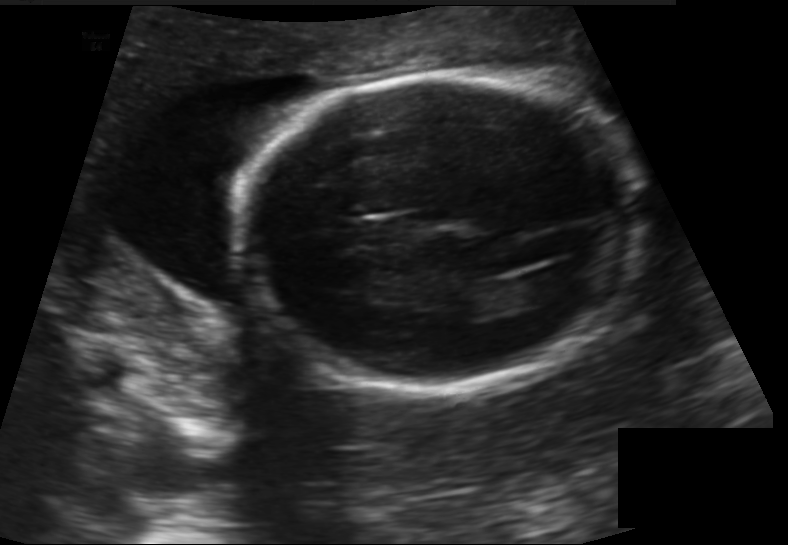
What is the fetal head circumference? Image width is 122.2 mm.

177.6 mm